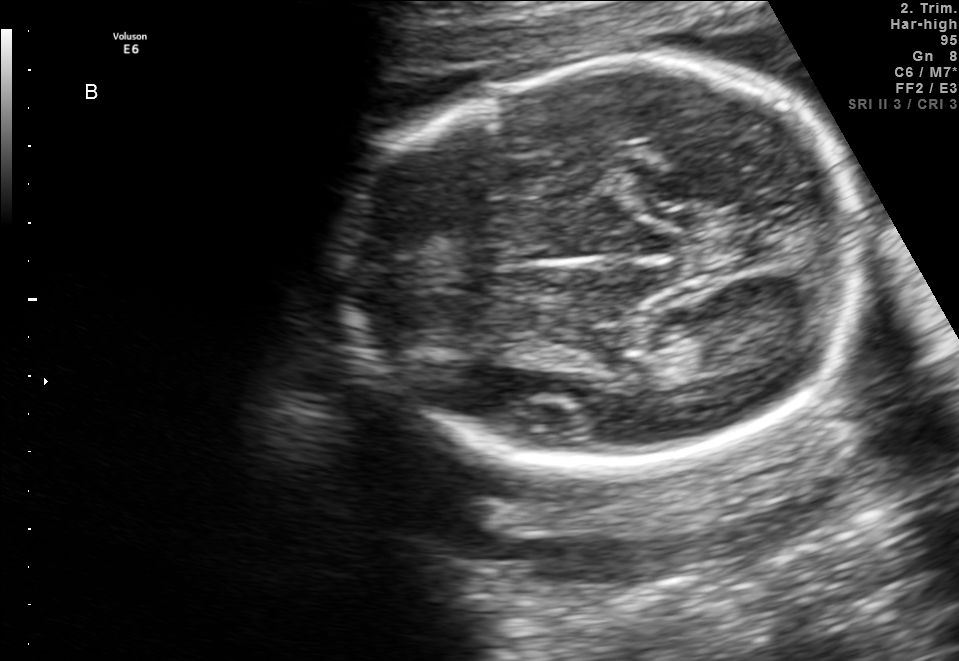
In this fetal brain, trans-thalamic plane, give the bounding box of the lateral ventricle.

[651,308,757,383]